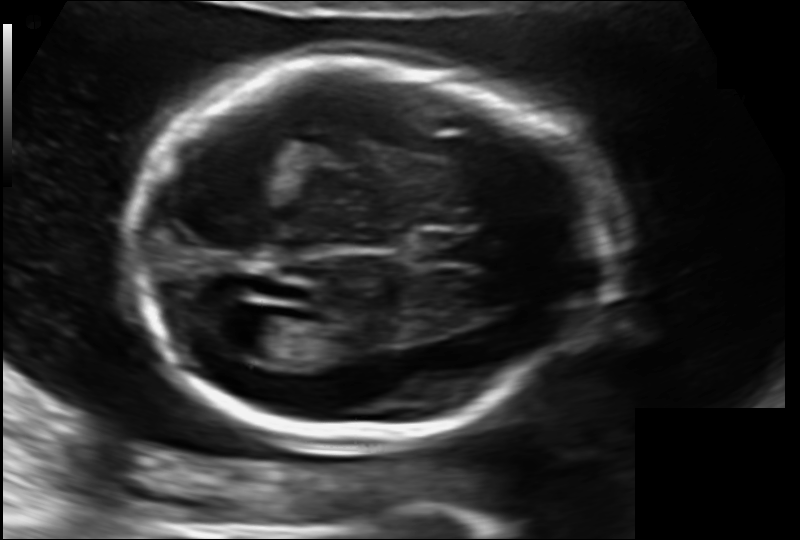
In this fetal head ultrasound, give the bounding box of the fetal head. Image width: 103.9 mm.

[131,60,602,440]